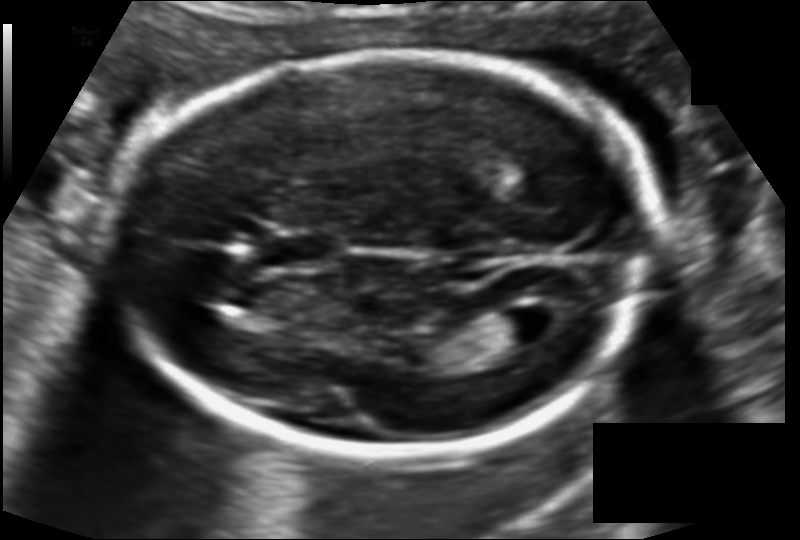
Fetal head ultrasound. Image width: 92.2 mm. Locate the lateral ventricle.

Lateral ventricle: [483,297,561,355]